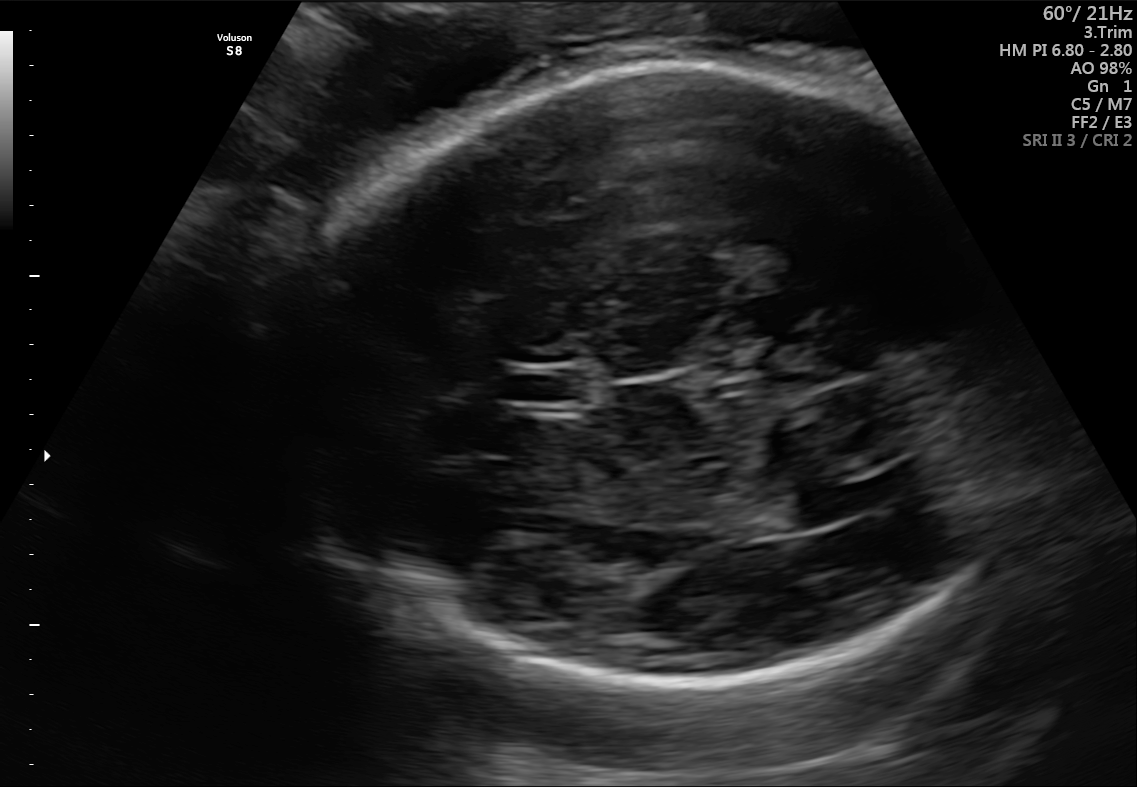
Fetal brain, trans-thalamic plane. Locate the cavum septum pellucidum.

CSP: [507,369,589,402]